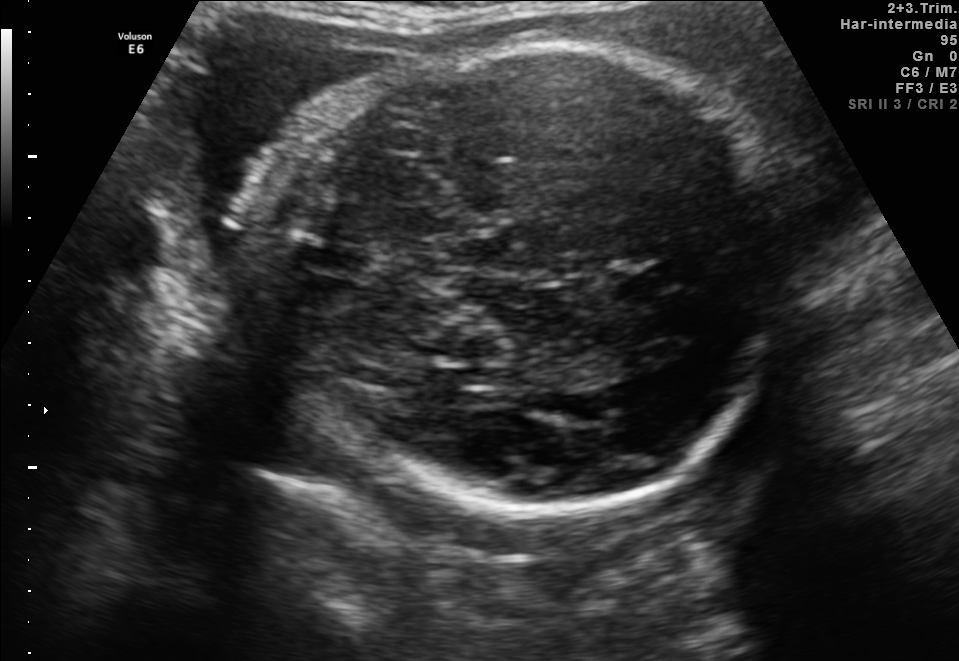
Fetal brain, trans-thalamic plane. Where is the cavum septum pellucidum?

CSP bounding box: [611,263,673,300]